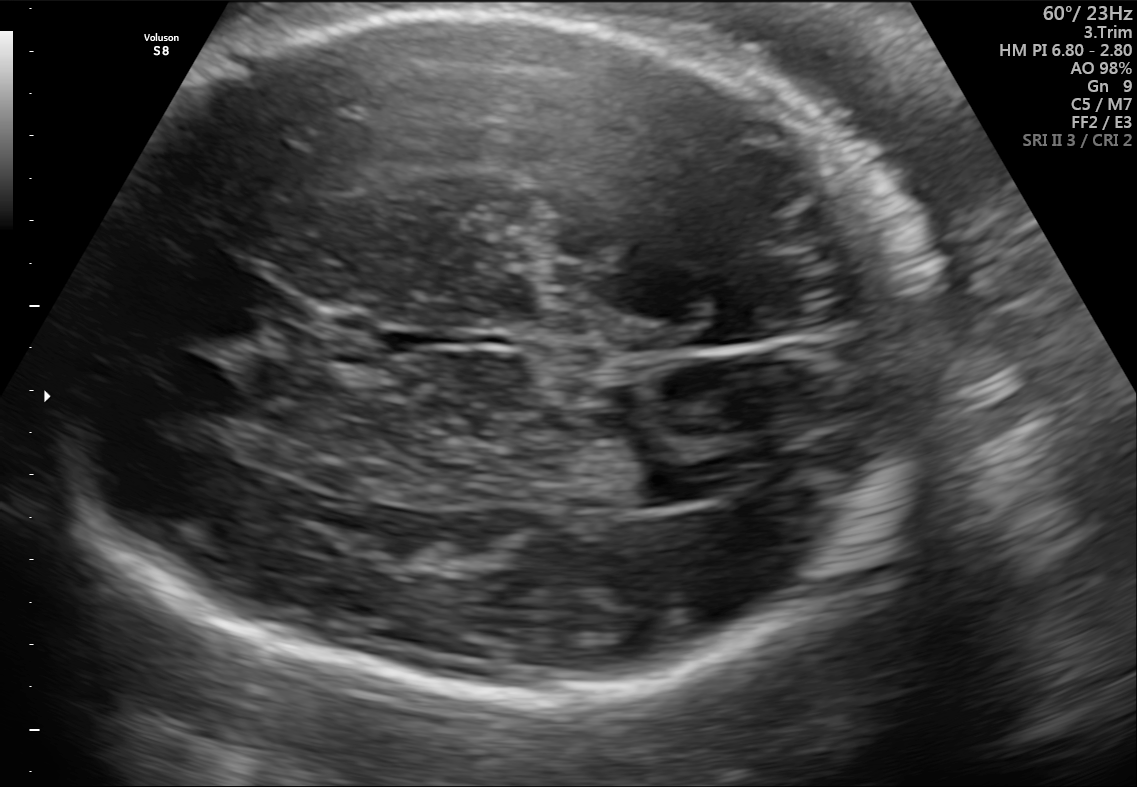
Fetal brain, trans-ventricular plane. Locate the lateral ventricle.

Lateral ventricle: [627,463,702,507]